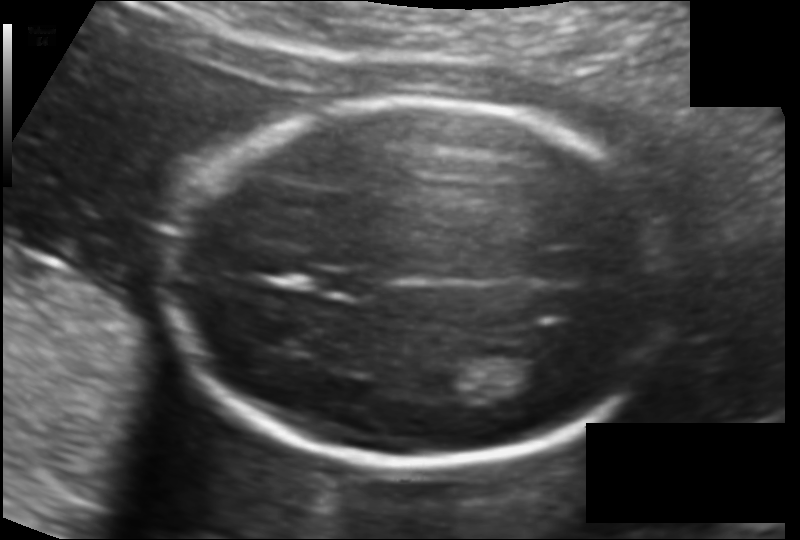
Fetal head ultrasound. Image width: 97.1 mm. Where is the fetal head?

Head bounding box: [162,100,673,466]